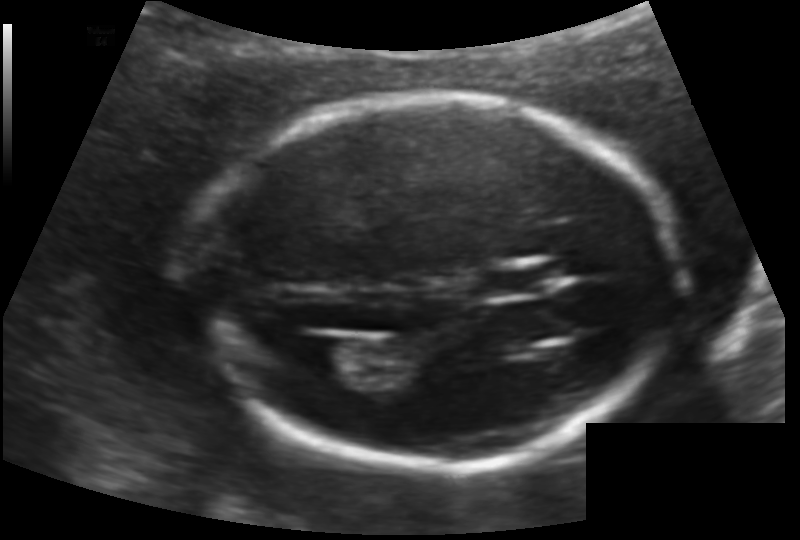
Fetal head ultrasound. Image width: 99.5 mm. Where is the lateral ventricle?

Lateral ventricle bounding box: [300,332,358,378]